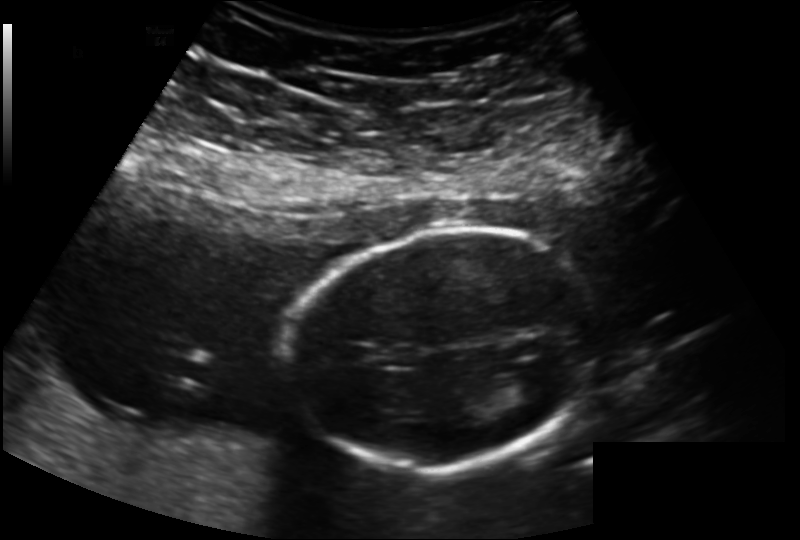
Fetal head ultrasound. Image width: 130.7 mm. Locate the lateral ventricle.

Lateral ventricle: [508,362,559,406]